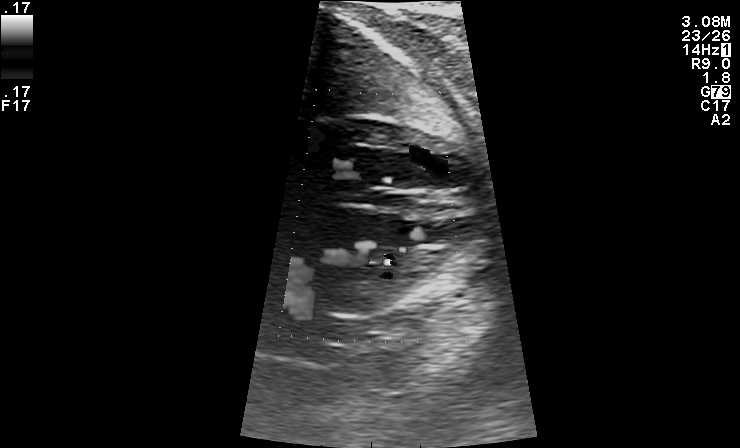
This is a 2D ultrasound frame. Does it show fetal abdomen, fetal brain, fetal femur, fetal thorax, maternal cervix, or other? If it's fetal brain and one of the three standard brain planes (trans-thalamic, trans-cerebellum, trans-ventricular), name which.

Other